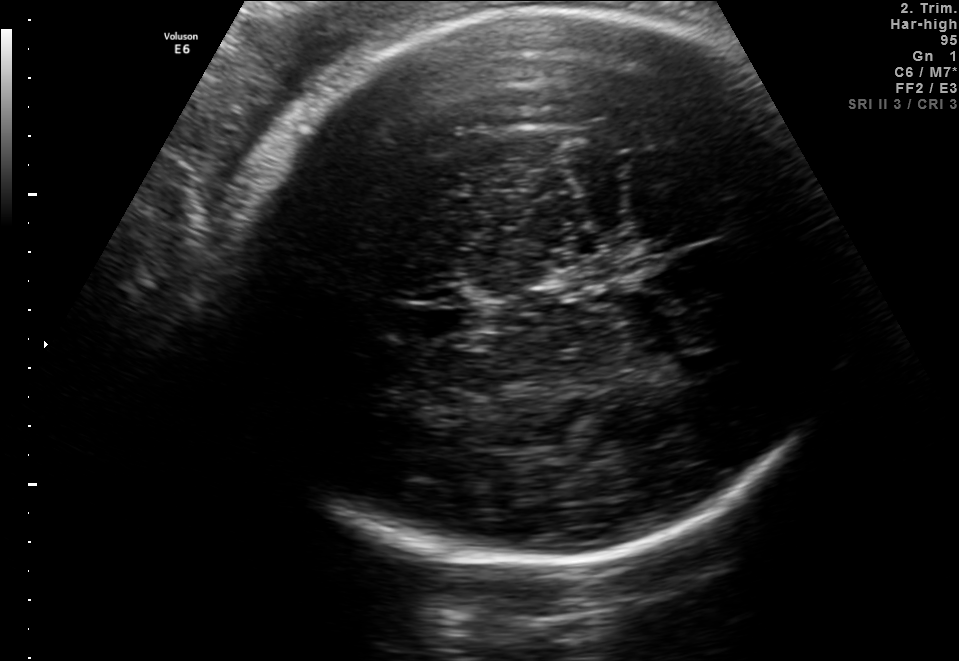
Fetal brain, trans-thalamic plane. Locate the cavum septum pellucidum.

CSP: [402,302,483,342]